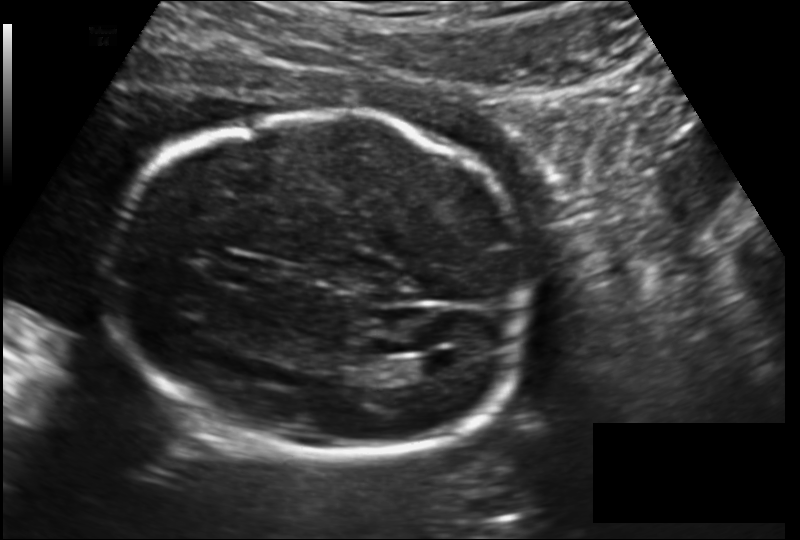
Fetal head ultrasound. Image width: 125.8 mm. Give [x1,y1,x2,y2] bounding boxes for each visible structure among: fetal head, CSP, LV.

Head: [104,109,536,462]
CSP: [217,252,272,289]
Lateral ventricle: [411,349,461,382]